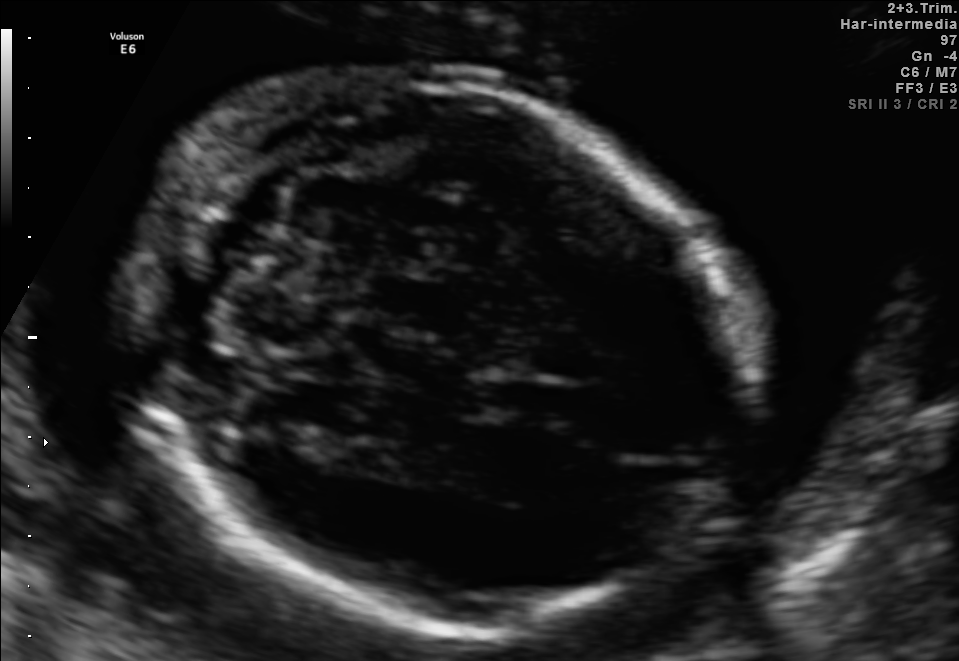
Fetal brain, trans-cerebellum plane. Where is the fetal head?

Head bounding box: [130,78,741,627]